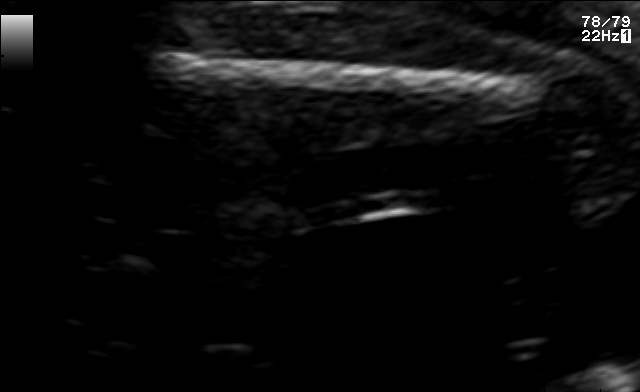
Which standard ultrasound plane is shown: fetal abdomen, fetal brain, fetal femur, fetal thorax, maternal cervix, or other? If it's fetal brain and one of the three standard brain planes (trans-thalamic, trans-cerebellum, trans-ventricular), name which.

Fetal femur